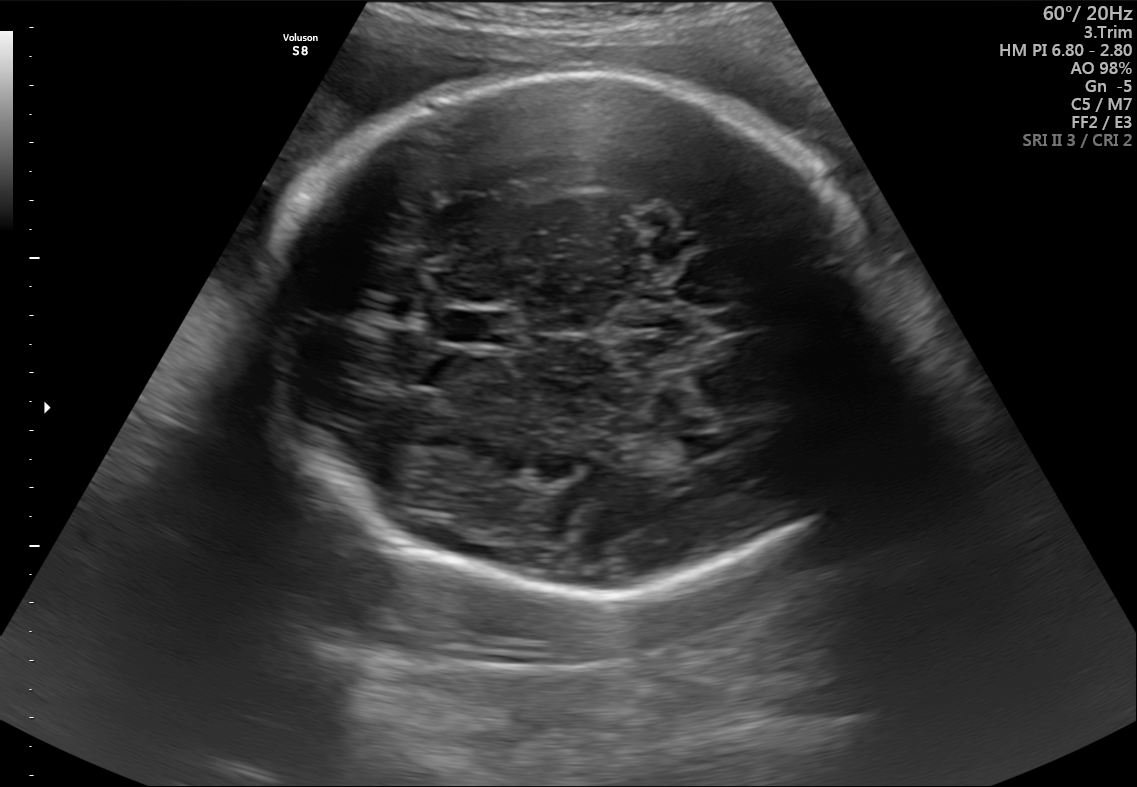
Fetal brain, trans-thalamic plane. Locate the lateral ventricle.

Lateral ventricle: [669,433,710,463]